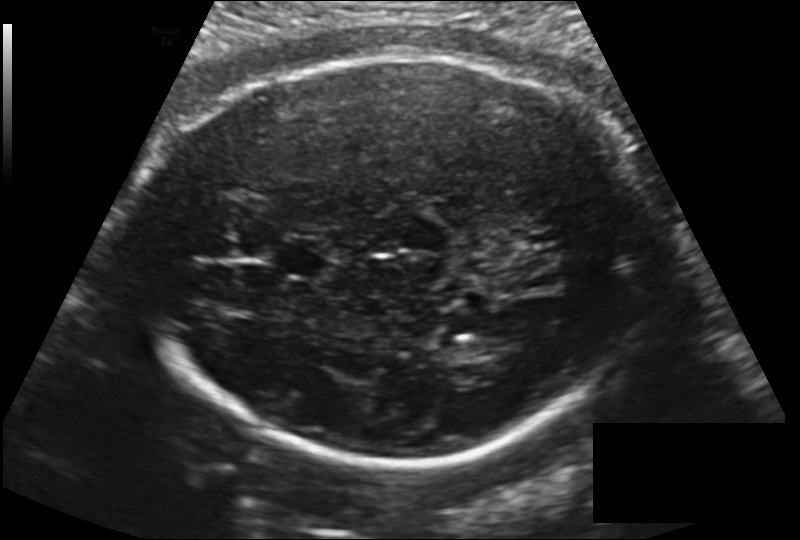
Fetal head ultrasound. Image width: 144.8 mm. Where is the cavum septum pellucidum?

CSP bounding box: [274,237,336,279]